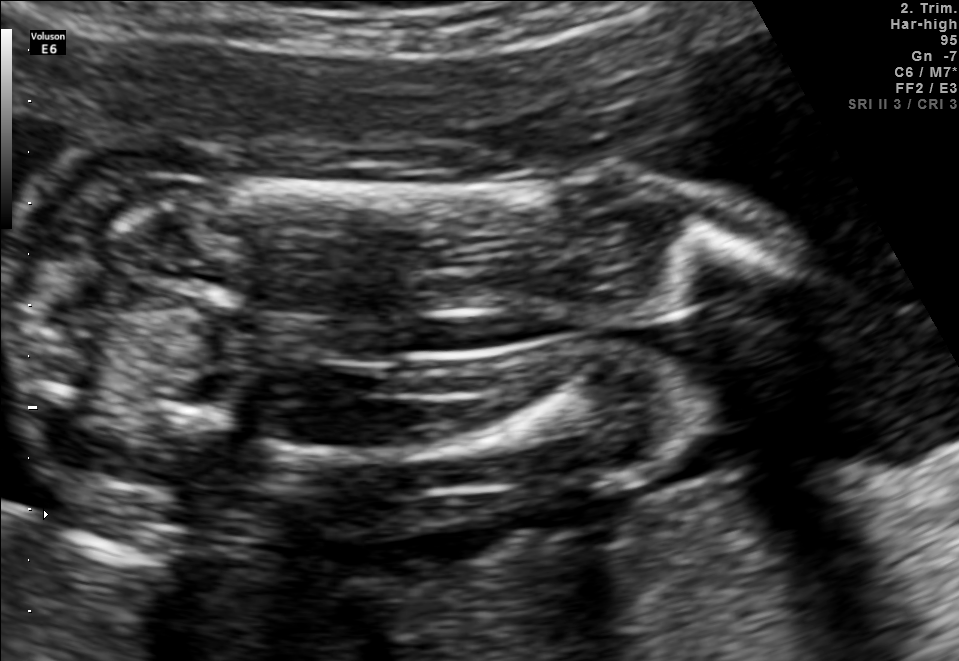
This is a 2D ultrasound frame. Does it show fetal abdomen, fetal brain, fetal femur, fetal thorax, maternal cervix, or other? If it's fetal brain and one of the three standard brain planes (trans-thalamic, trans-cerebellum, trans-ventricular), name which.

Fetal femur